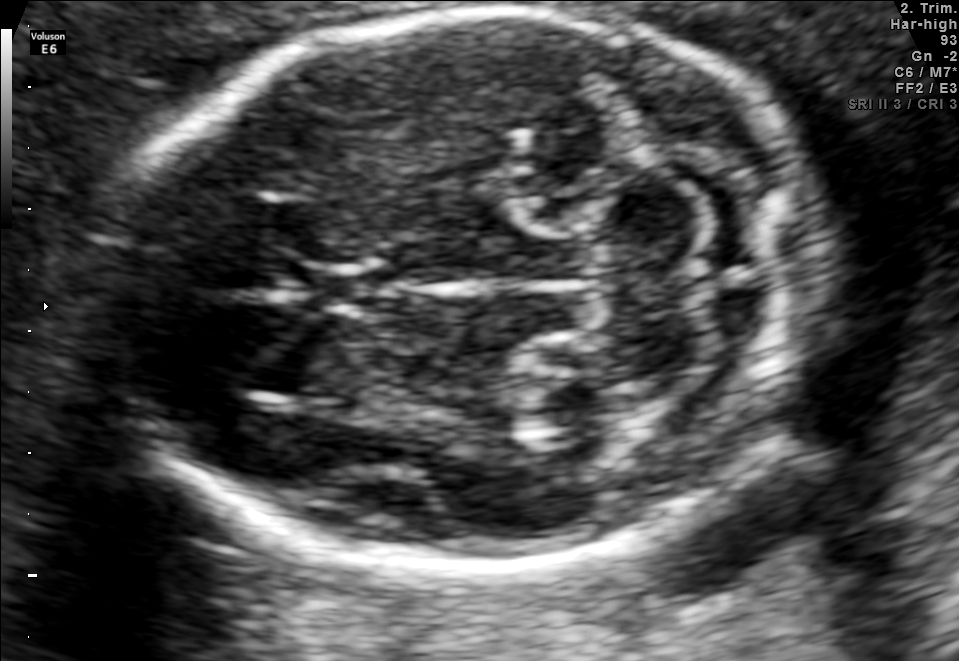
In this fetal brain, trans-cerebellum plane, give bounding boxes for the head outline, cavum septum pellucidum (CSP), and lateral ventricle (LV), where visible.

Head: [106,7,823,580]
CSP: [308,266,399,312]